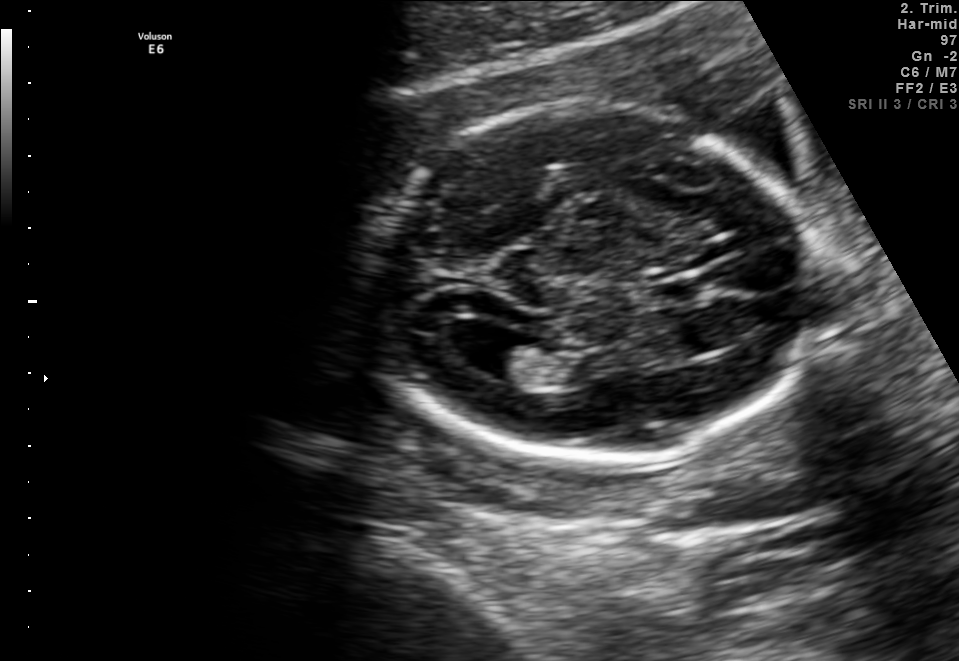
In this fetal brain, trans-ventricular plane, give bounding boxes for the head outline, cavum septum pellucidum (CSP), and lateral ventricle (LV), where visible.

Head: [358,104,831,475]
CSP: [646,273,717,308]
Lateral ventricle: [453,315,535,385]